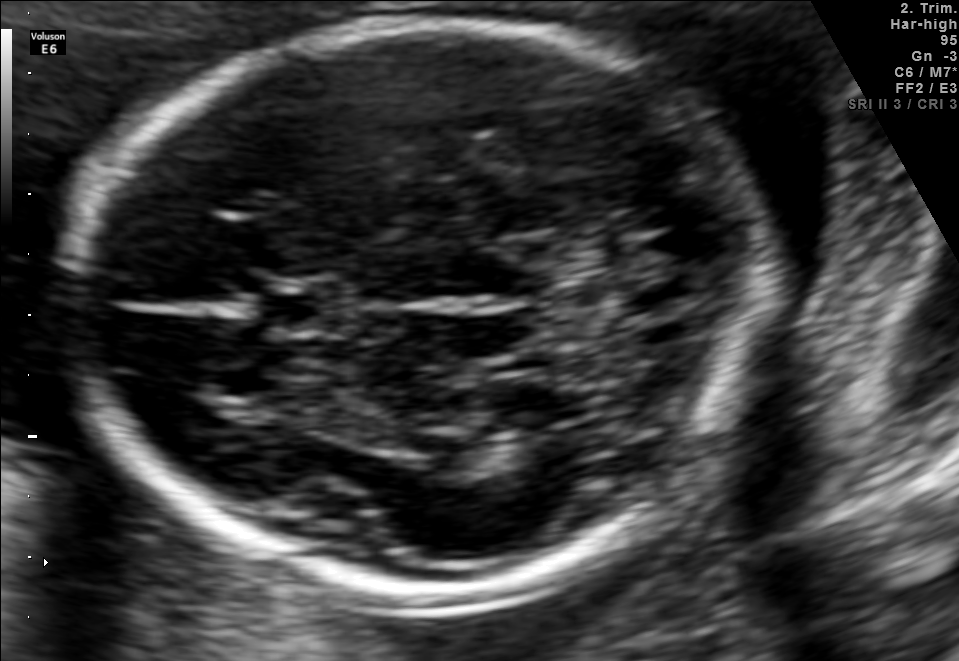
In this fetal brain, trans-thalamic plane, give the bounding box of the cavum septum pellucidum.

[266,282,346,329]